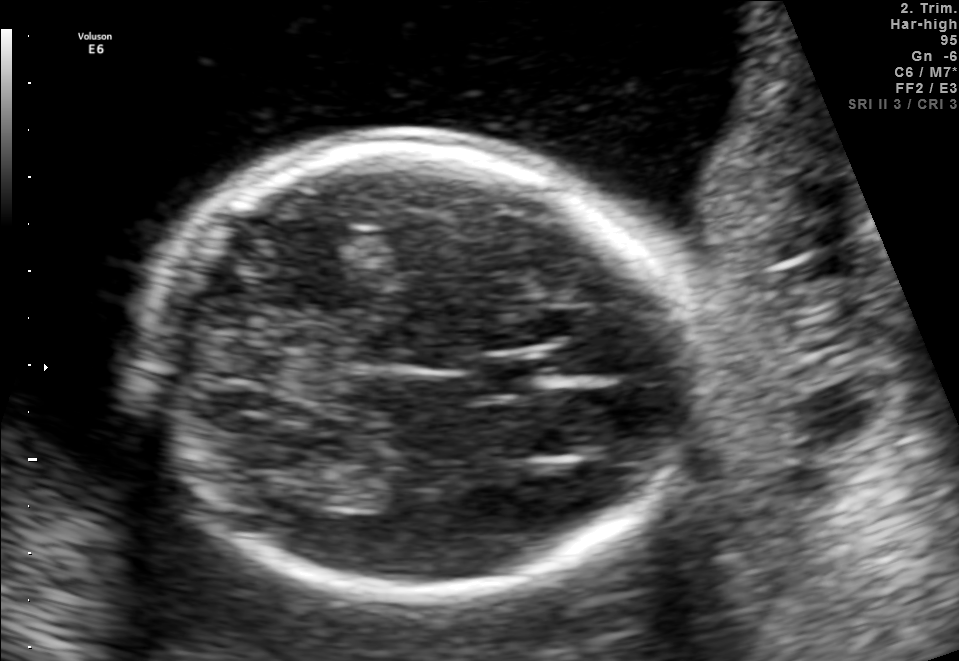
In this fetal brain, trans-thalamic plane, give the bounding box of the cavum septum pellucidum.

[471,355,545,396]